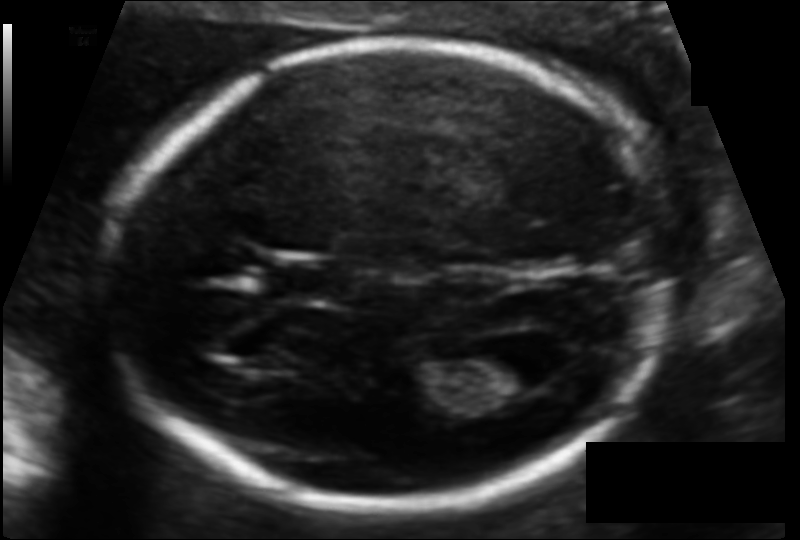
Fetal head ultrasound. Image width: 82.6 mm. Locate the cavum septum pellucidum.

CSP: [270,261,337,302]